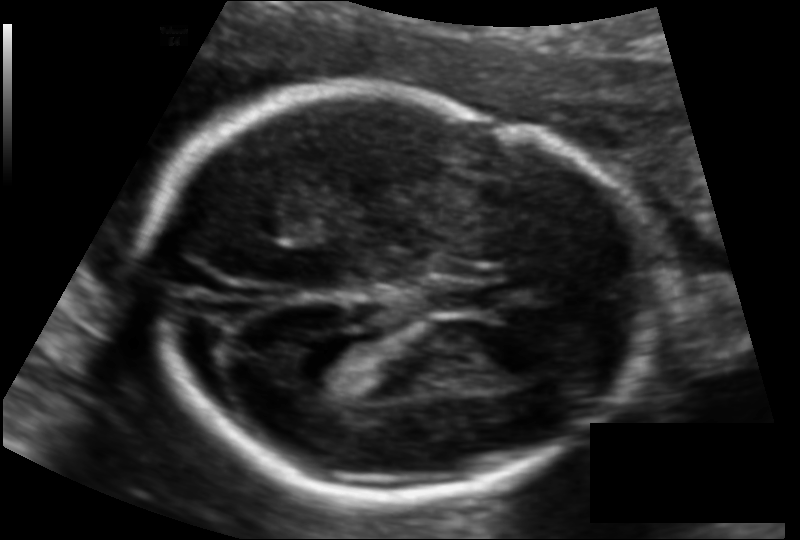
In this fetal head ultrasound, give the bounding box of the fetal head. Image width: 93.9 mm.

[136,94,642,495]